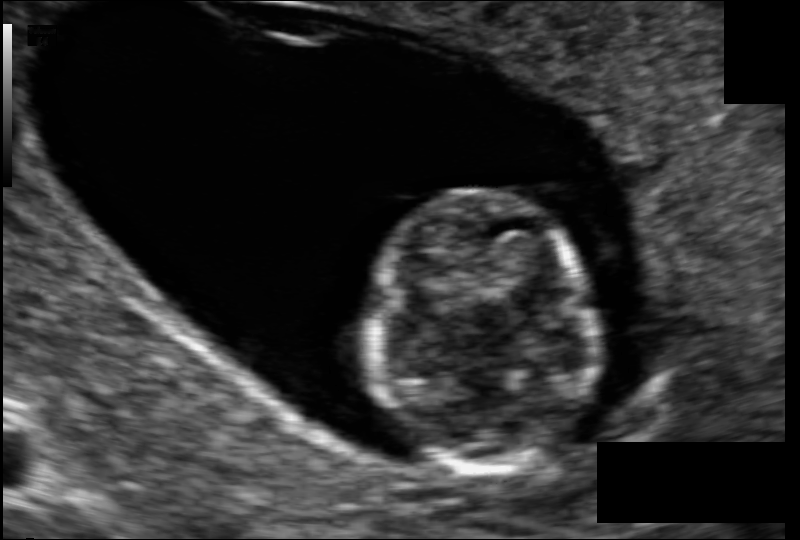
What is the fetal head circumference? Image width is 73.7 mm.

76.0 mm